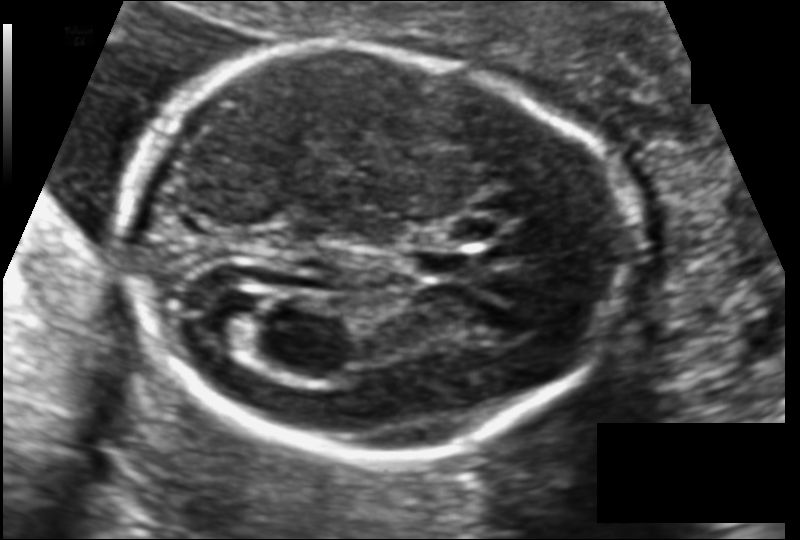
What is the fetal head circumference? Image width is 93.1 mm.

172.2 mm